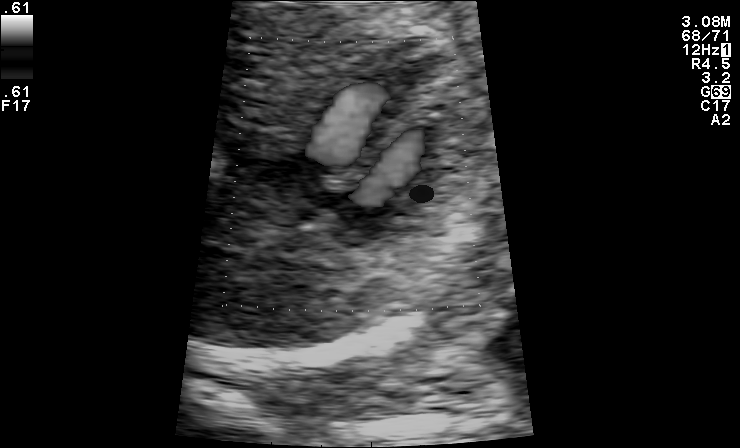
Classify this ultrasound image as one of these — fetal abdomen, fetal brain, fetal femur, fetal thorax, maternal cervix, or other. If it's fetal brain and one of the three standard brain planes (trans-thalamic, trans-cerebellum, trans-ventricular), name which.

Other